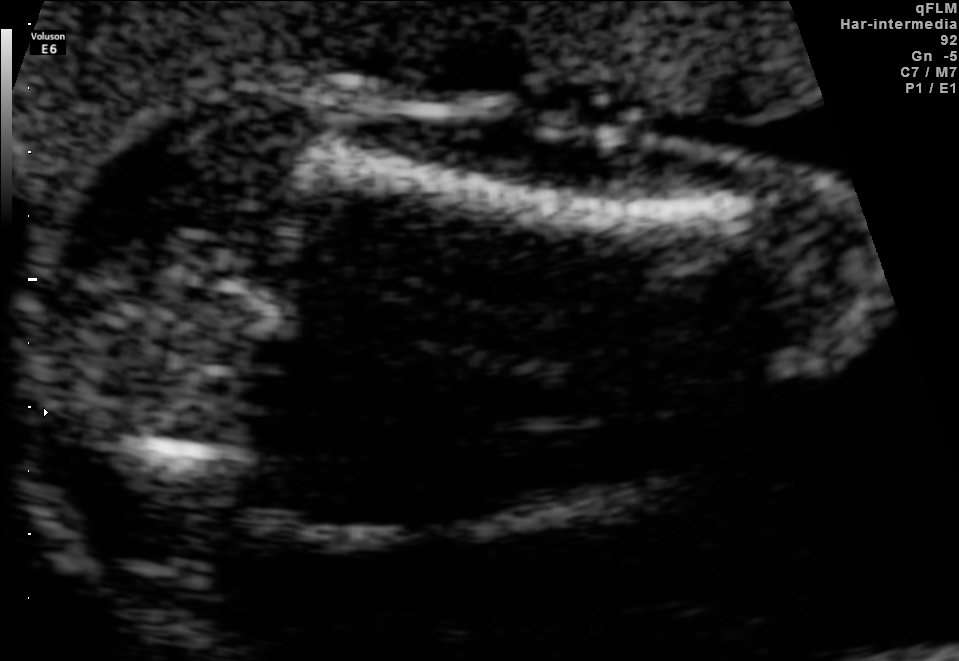
This is a 2D ultrasound frame. Does it show fetal abdomen, fetal brain, fetal femur, fetal thorax, maternal cervix, or other? If it's fetal brain and one of the three standard brain planes (trans-thalamic, trans-cerebellum, trans-ventricular), name which.

Fetal femur